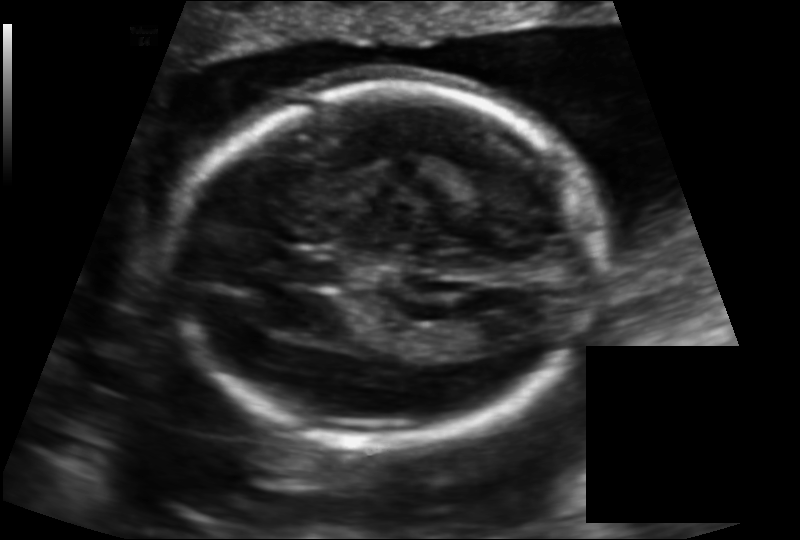
Estimate the fetal head circumference from this 2D ultrasound. Image width: 106.6 mm.

Head circumference: 171.1 mm.